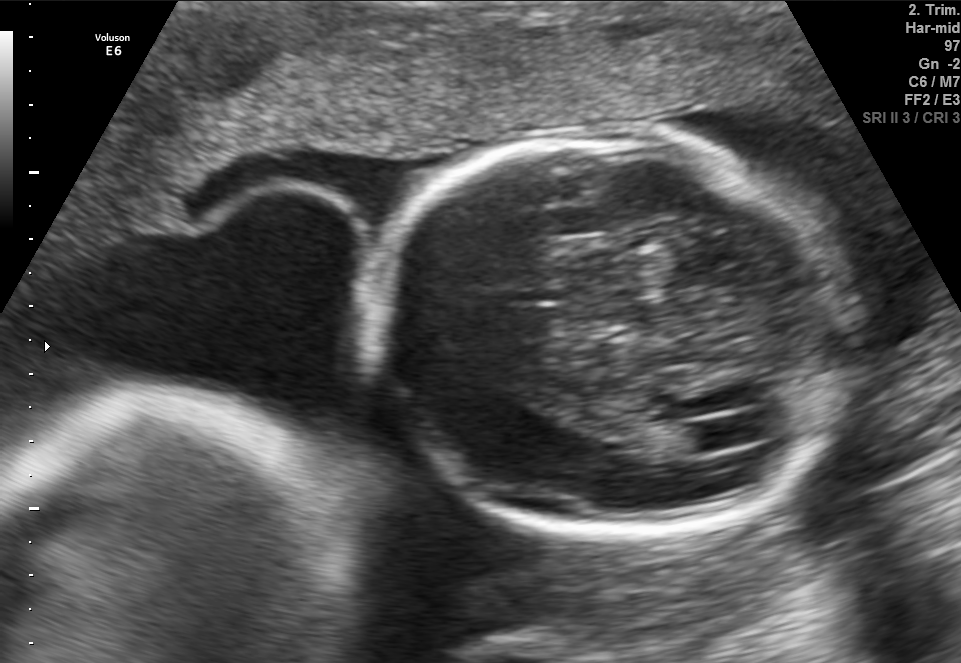
Fetal brain, trans-ventricular plane. Give [x1,y1,x2,y2] bounding boxes for each visible structure among: fetal head, CSP, LV.

Head: [354,124,870,541]
Lateral ventricle: [682,412,753,456]